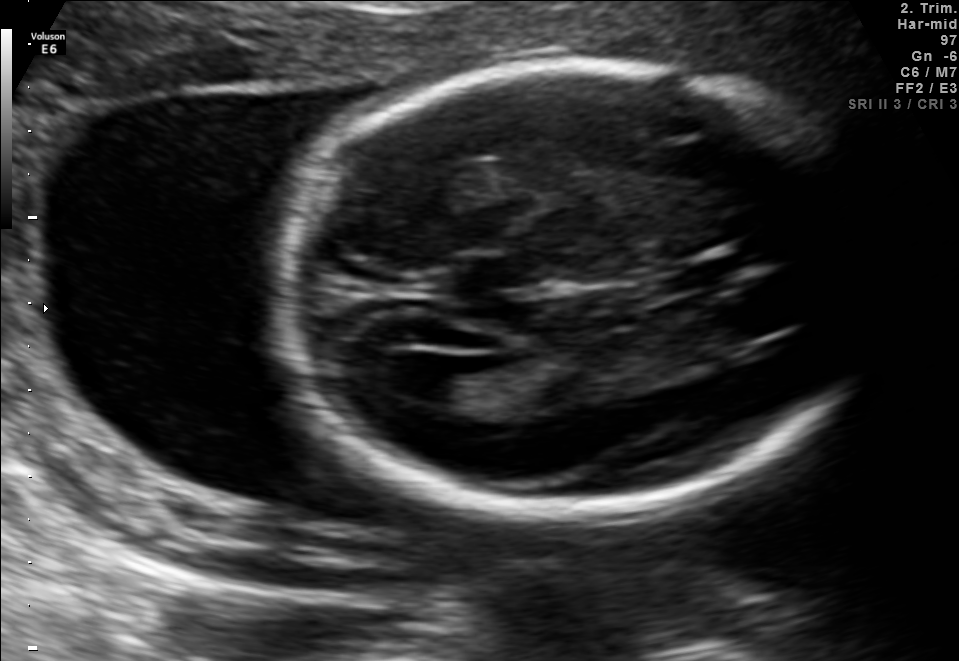
Fetal brain, trans-ventricular plane. Locate the cavum septum pellucidum.

CSP: [663,256,735,295]